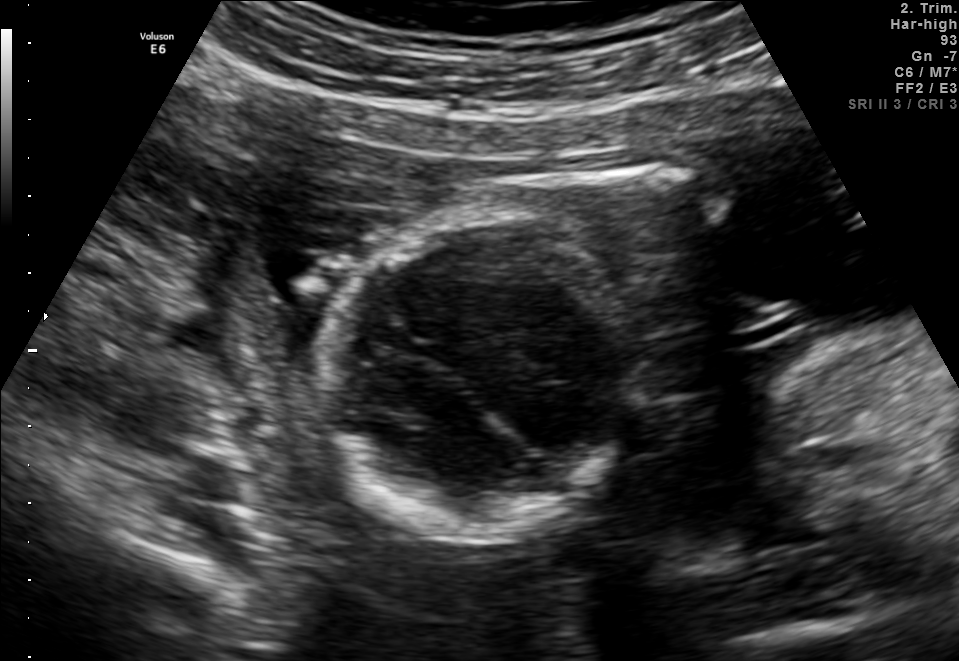
This is a 2D ultrasound frame. Does it show fetal abdomen, fetal brain, fetal femur, fetal thorax, maternal cervix, or other? If it's fetal brain and one of the three standard brain planes (trans-thalamic, trans-cerebellum, trans-ventricular), name which.

Fetal brain